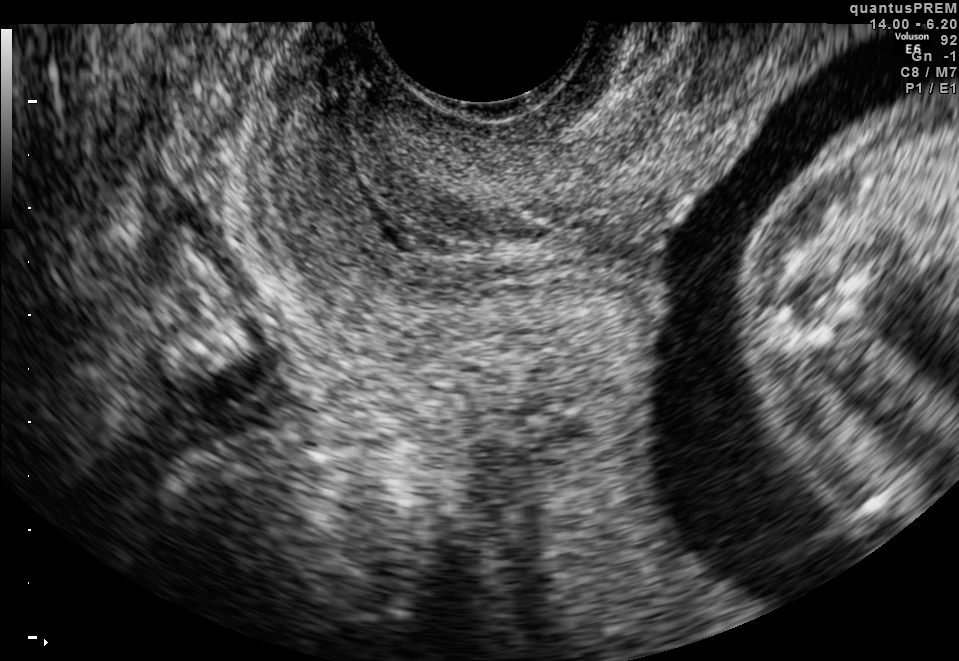
This is a 2D ultrasound frame. Does it show fetal abdomen, fetal brain, fetal femur, fetal thorax, maternal cervix, or other? If it's fetal brain and one of the three standard brain planes (trans-thalamic, trans-cerebellum, trans-ventricular), name which.

Maternal cervix